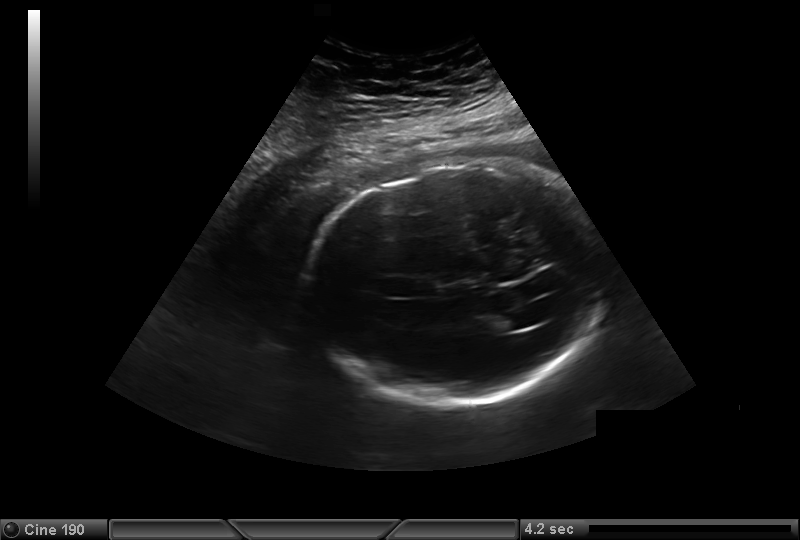
Estimate the fetal head circumference from this 2D ultrasound.

Head circumference: 283.5 mm (image width 258.3 mm).